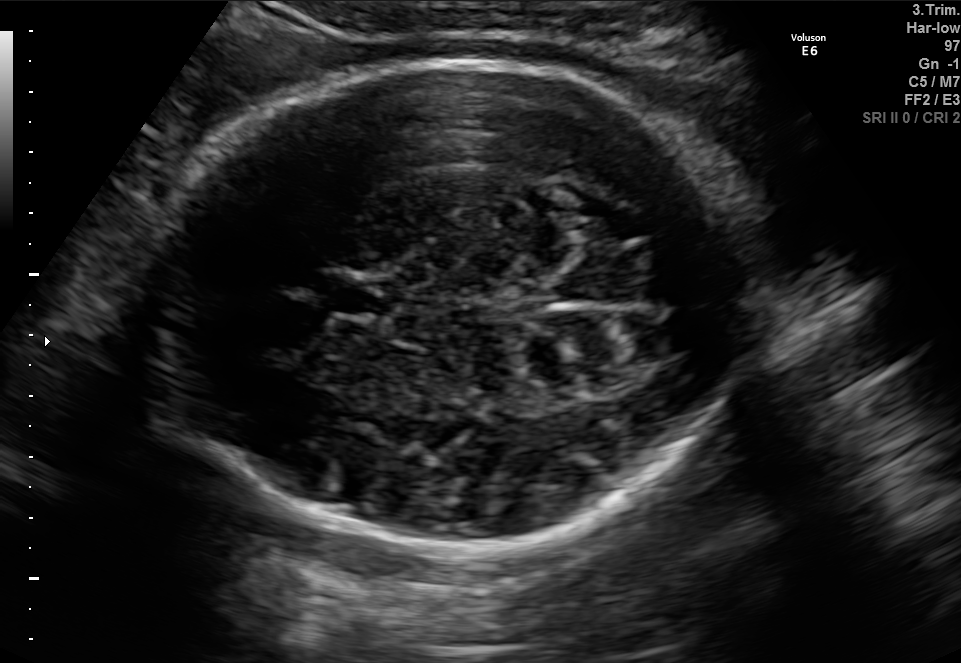
Classify this ultrasound image as one of these — fetal abdomen, fetal brain, fetal femur, fetal thorax, maternal cervix, or other. If it's fetal brain and one of the three standard brain planes (trans-thalamic, trans-cerebellum, trans-ventricular), name which.

Fetal brain (trans-thalamic plane)